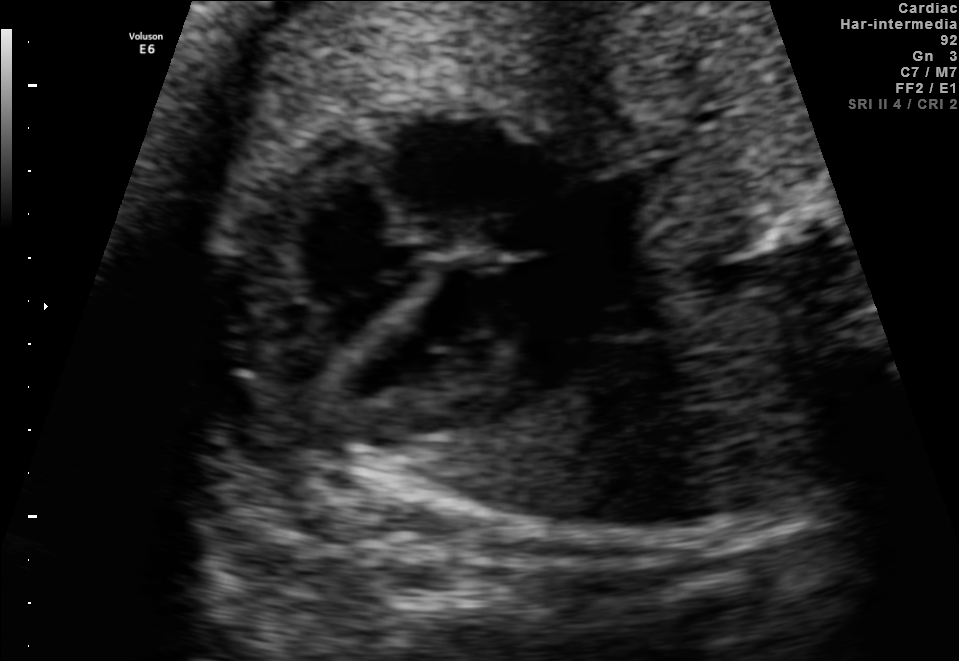
This is a 2D ultrasound frame. Does it show fetal abdomen, fetal brain, fetal femur, fetal thorax, maternal cervix, or other? If it's fetal brain and one of the three standard brain planes (trans-thalamic, trans-cerebellum, trans-ventricular), name which.

Fetal thorax